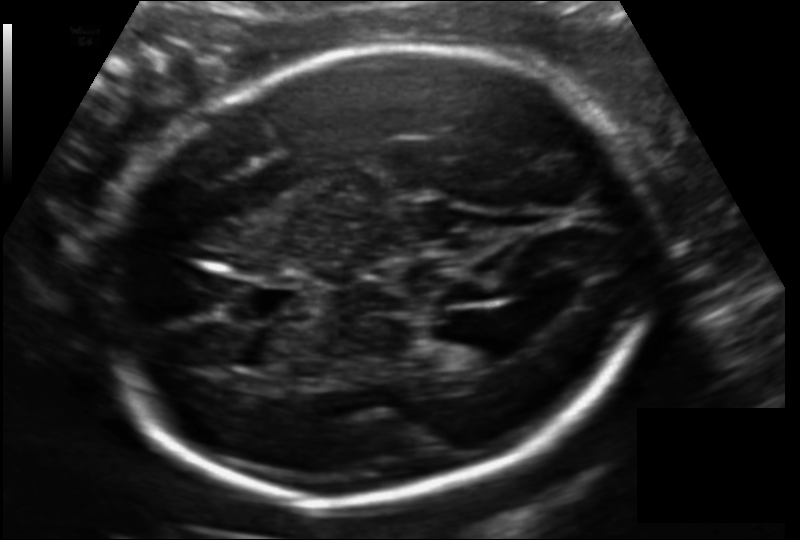
In this fetal head ultrasound, give the bounding box of the fetal head. Image width: 111.6 mm.

[115,46,650,506]